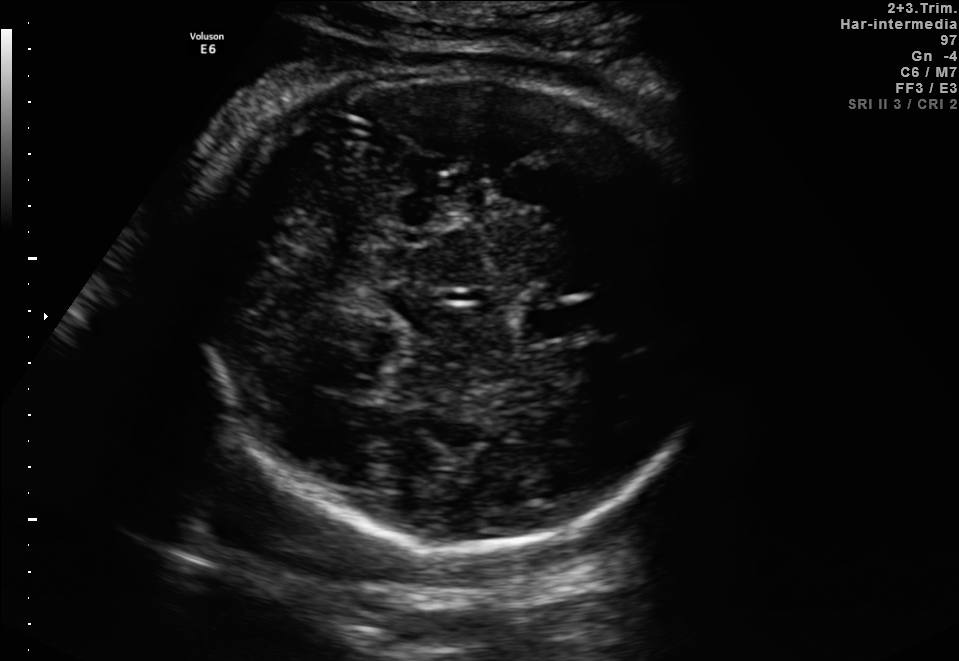
Fetal brain, trans-thalamic plane. Locate the fetal head and, if visible, the cavum septum pellucidum (CSP) and lateral ventricle (LV). Give bounding boxes as [x1,y1,x2,y2].

Head: [192,72,715,545]
CSP: [524,299,594,343]